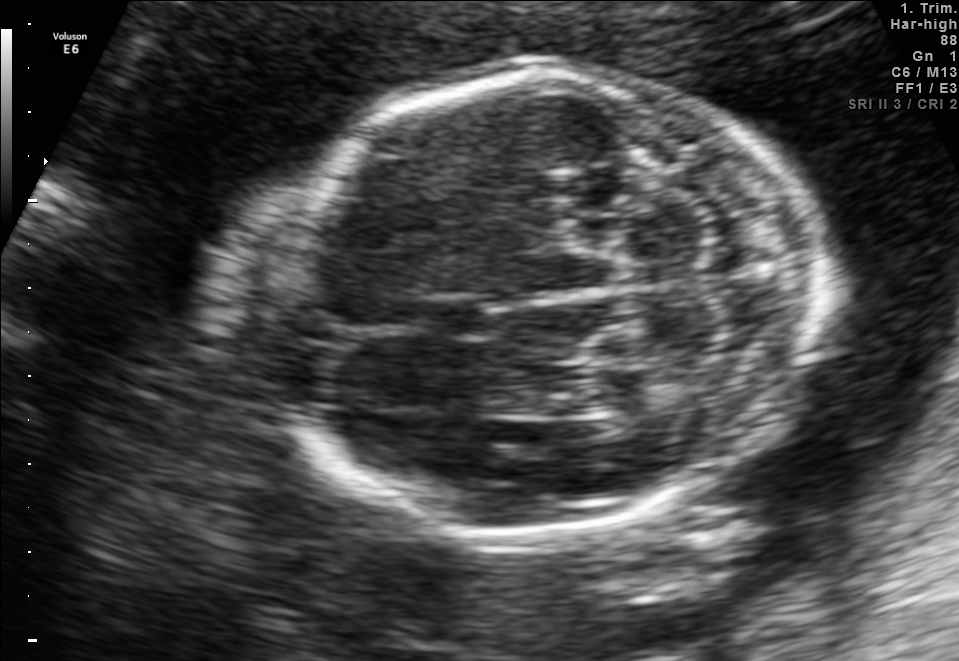
Fetal brain, trans-cerebellum plane. Where is the cavum septum pellucidum?

CSP bounding box: [414,293,496,339]